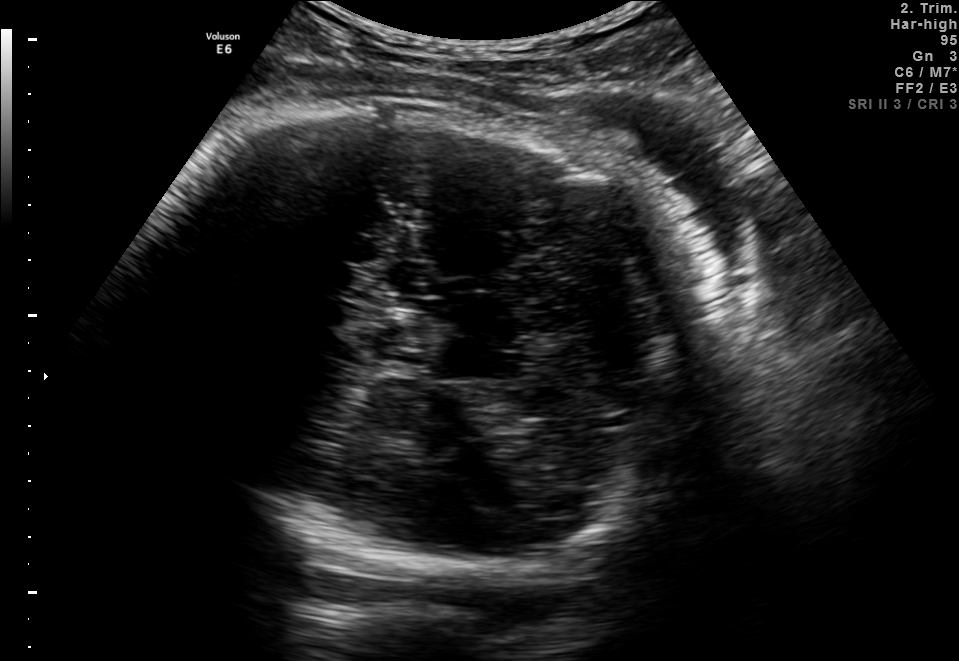
Identify the standard plane in this ultrasound image: fetal abdomen, fetal brain, fetal femur, fetal thorax, maternal cervix, or other. If it's fetal brain and one of the three standard brain planes (trans-thalamic, trans-cerebellum, trans-ventricular), name which.

Fetal brain (trans-thalamic plane)